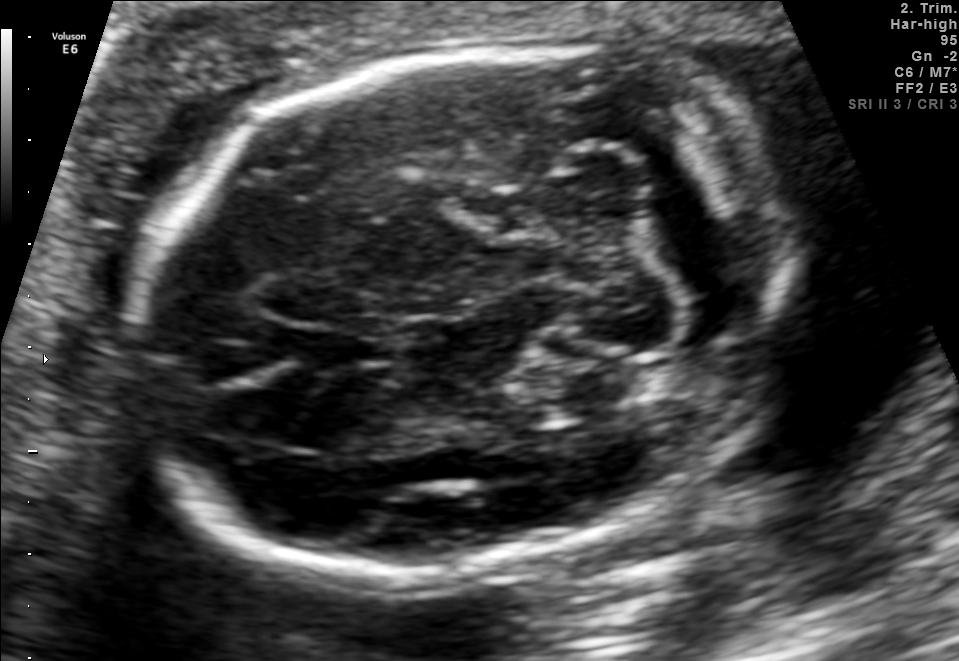
In this fetal brain, trans-cerebellum plane, give the bounding box of the fetal head.

[138,40,795,577]